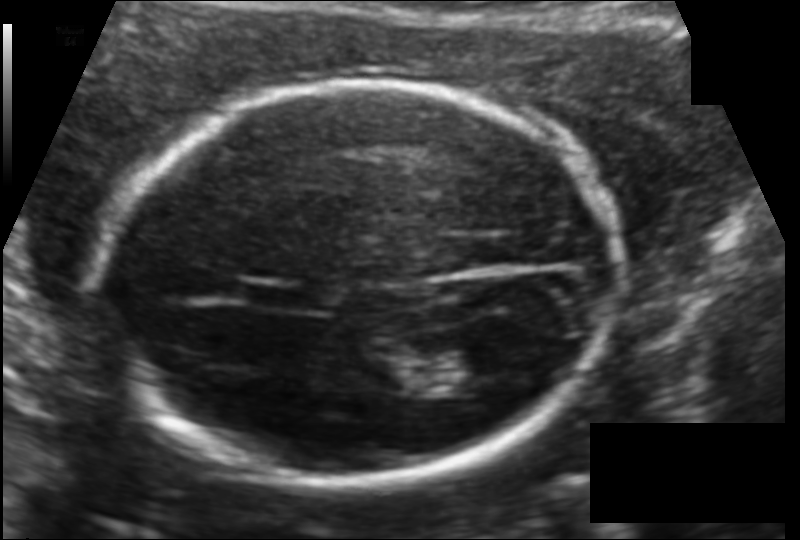
Estimate the fetal head circumference from this 2D ultrasound.

Head circumference: 182.2 mm (image width 96.7 mm).